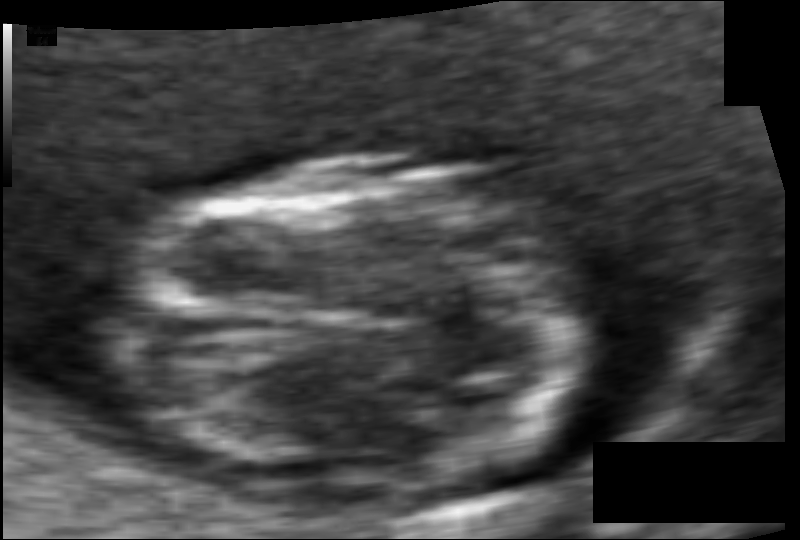
Fetal head ultrasound. Image width: 39.5 mm. Locate the fetal head.

Head: [112,164,601,495]